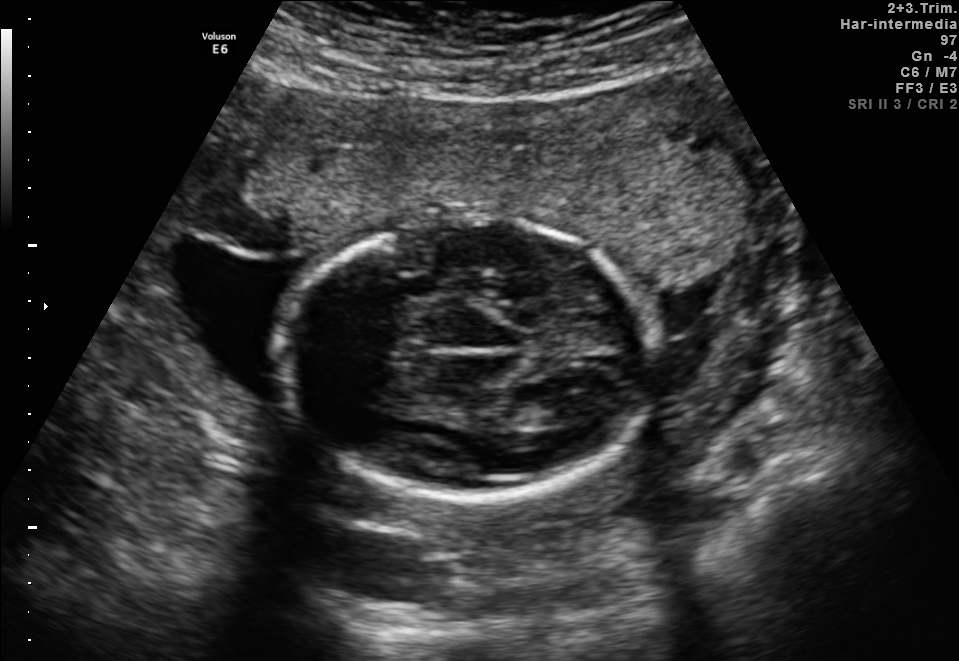
Fetal brain, trans-thalamic plane. Locate the fetal head and, if visible, the cavum septum pellucidum (CSP) and lateral ventricle (LV). Give bounding boxes as [x1,y1,x2,y2].

Head: [274,216,657,499]
Lateral ventricle: [533,389,595,430]